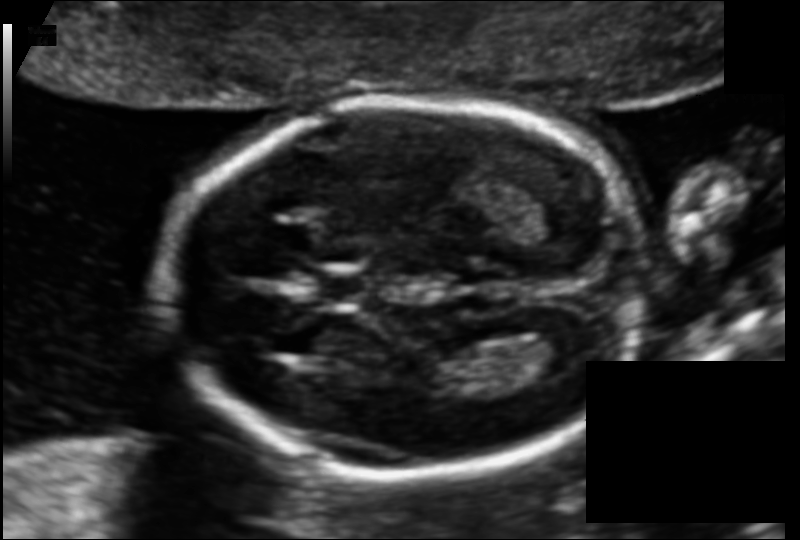
Fetal head ultrasound. Image width: 87.9 mm. Locate the fetal head.

Head: [160,100,638,474]